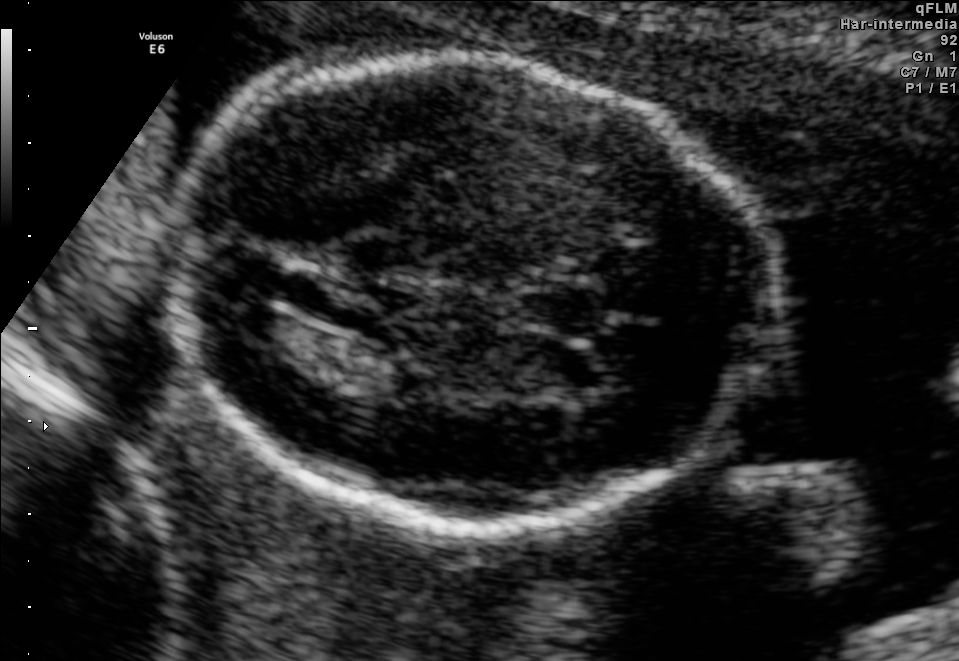
Which standard ultrasound plane is shown: fetal abdomen, fetal brain, fetal femur, fetal thorax, maternal cervix, or other? If it's fetal brain and one of the three standard brain planes (trans-thalamic, trans-cerebellum, trans-ventricular), name which.

Fetal brain (trans-thalamic plane)